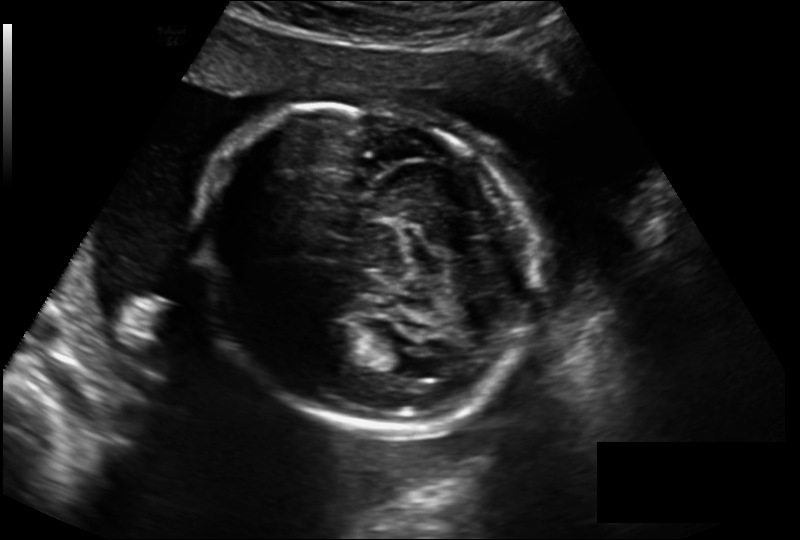
Fetal head ultrasound. Image width: 168.7 mm. Give [x1,y1,x2,y2] bounding boxes for each visible structure among: fetal head, CSP, LV.

Head: [196,104,537,433]